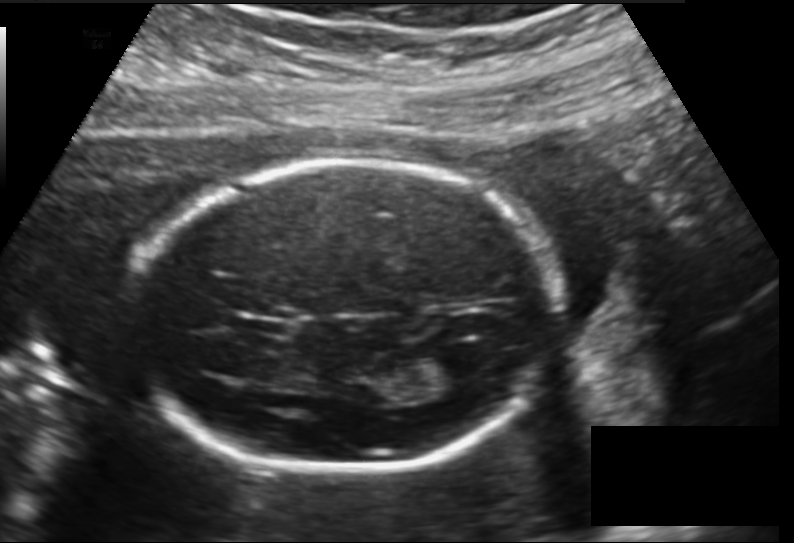
Fetal head ultrasound. Image width: 124.7 mm. Where is the cavum septum pellucidum?

CSP bounding box: [243,316,287,338]